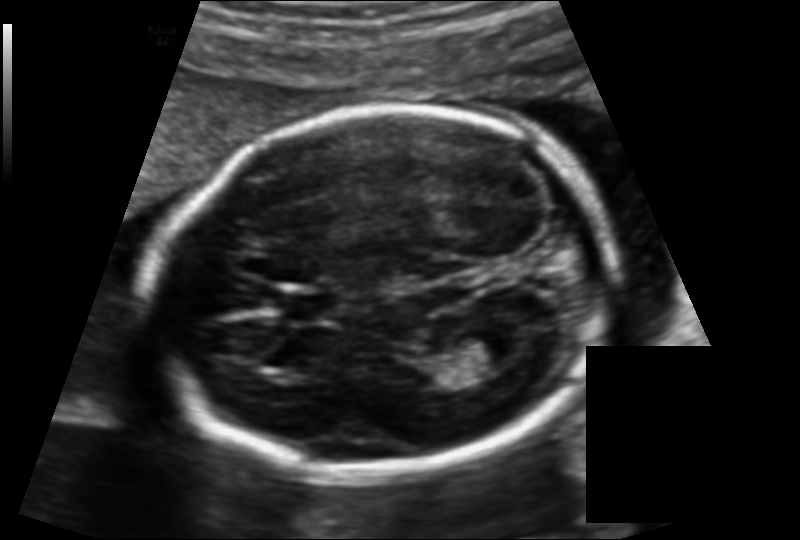
Estimate the fetal head circumference from this 2D ultrasound. Image width: 104.7 mm.

Head circumference: 175.3 mm.